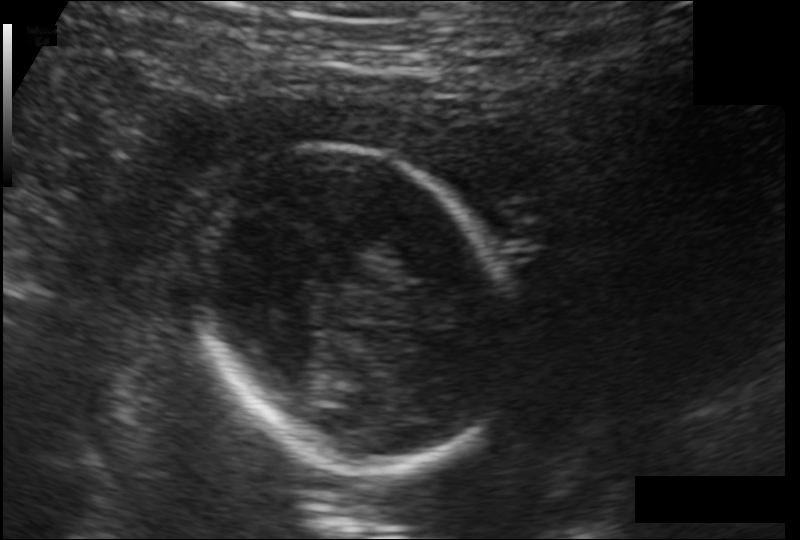
In this fetal head ultrasound, give the bounding box of the fetal head. Image width: 116.5 mm.

[189,147,526,465]